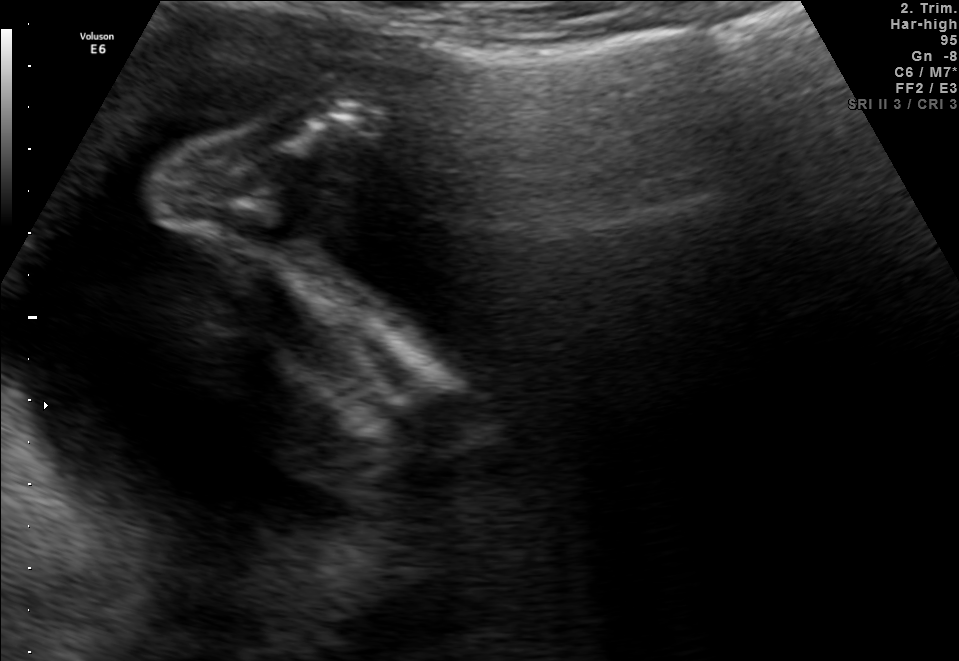
This is a 2D ultrasound frame. Does it show fetal abdomen, fetal brain, fetal femur, fetal thorax, maternal cervix, or other? If it's fetal brain and one of the three standard brain planes (trans-thalamic, trans-cerebellum, trans-ventricular), name which.

Other